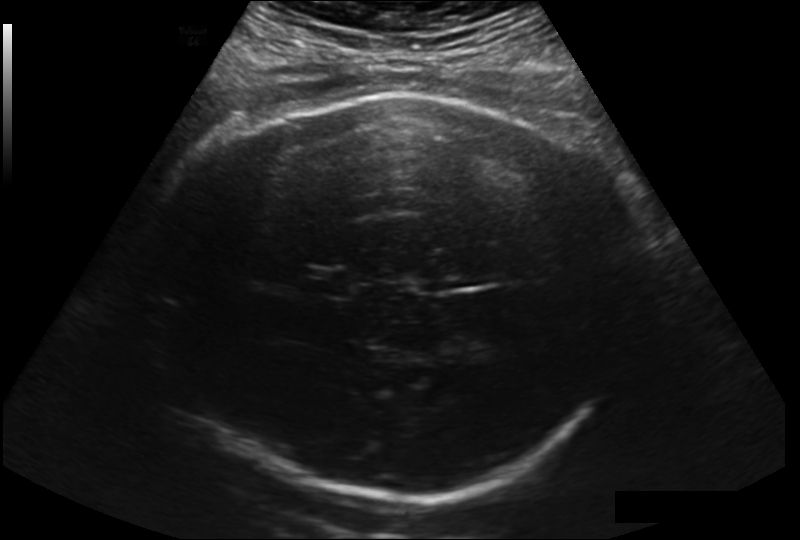
In this fetal head ultrasound, give the bounding box of the fetal head. Image width: 179.8 mm.

[141,92,631,497]